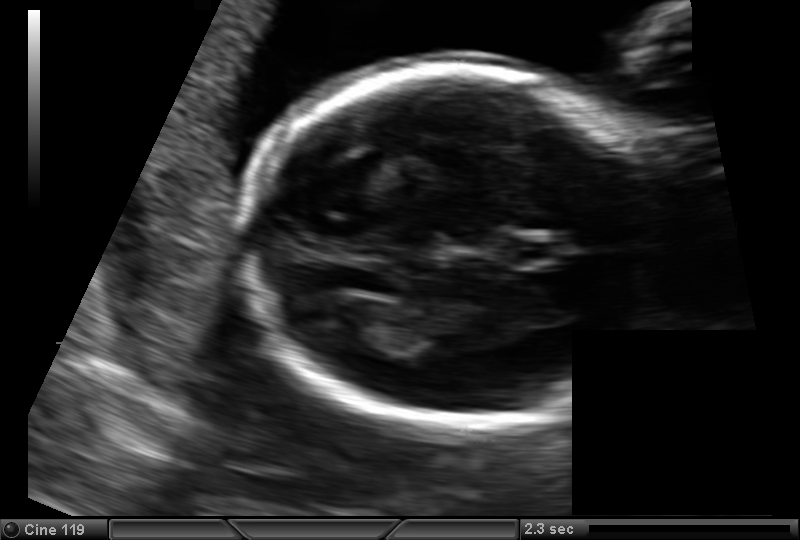
Measure the fetal head circumference shown in this ultrasound image. Image width: 103.2 mm.

Head circumference: 168.4 mm.